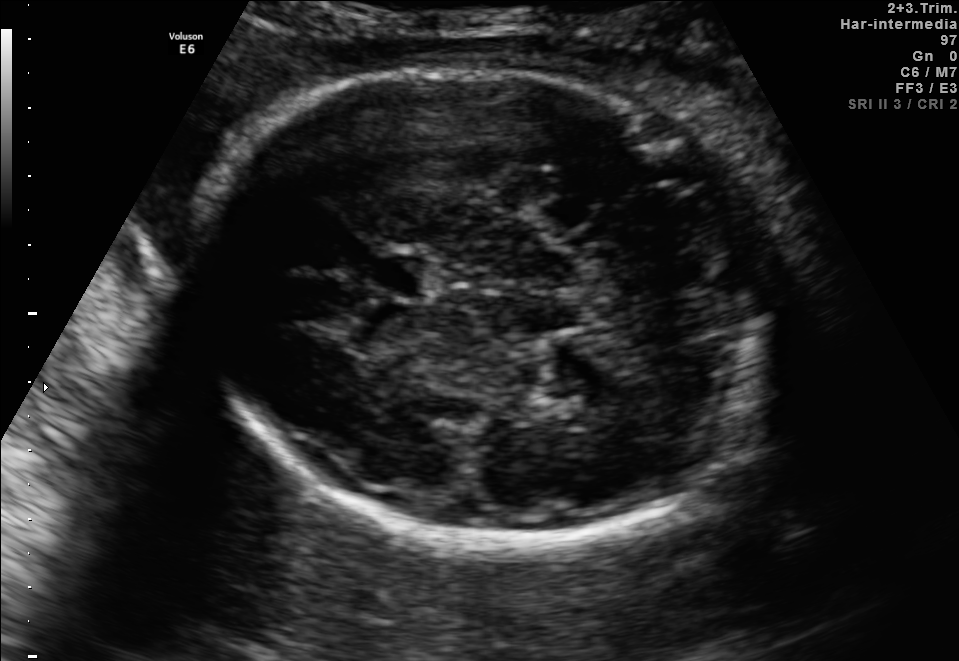
Fetal brain, trans-thalamic plane. Where is the cavum septum pellucidum?

CSP bounding box: [366,253,431,298]